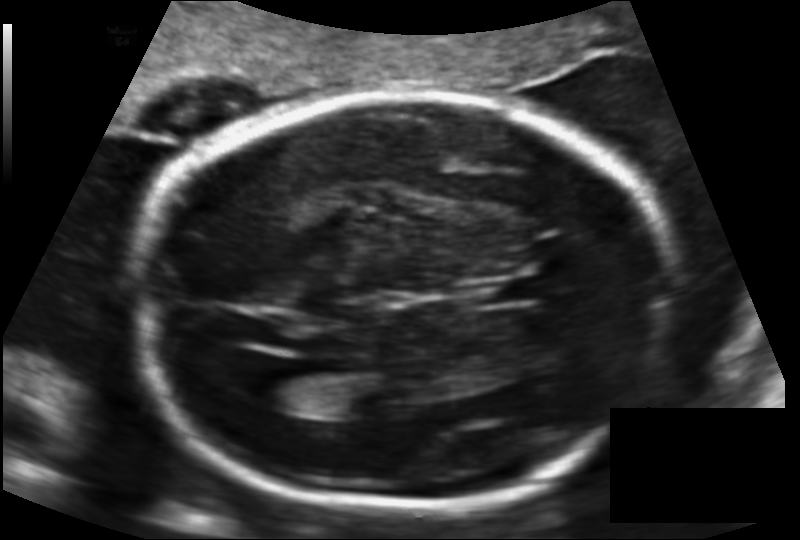
Fetal head ultrasound. Image width: 113.0 mm. Locate the lateral ventricle.

Lateral ventricle: [243,358,320,415]